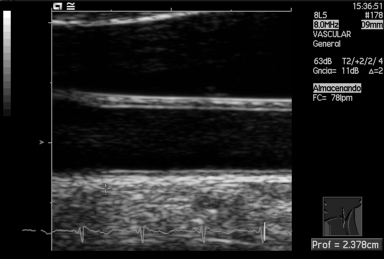
Identify the standard plane in this ultrasound image: fetal abdomen, fetal brain, fetal femur, fetal thorax, maternal cervix, or other. If it's fetal brain and one of the three standard brain planes (trans-thalamic, trans-cerebellum, trans-ventricular), name which.

Other